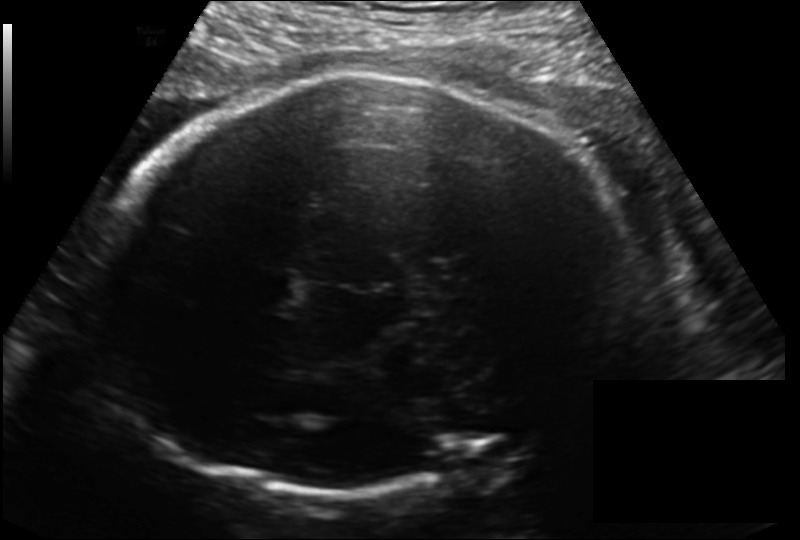
Fetal head ultrasound. Image width: 158.6 mm. Where is the fetal head?

Head bounding box: [88,69,624,493]